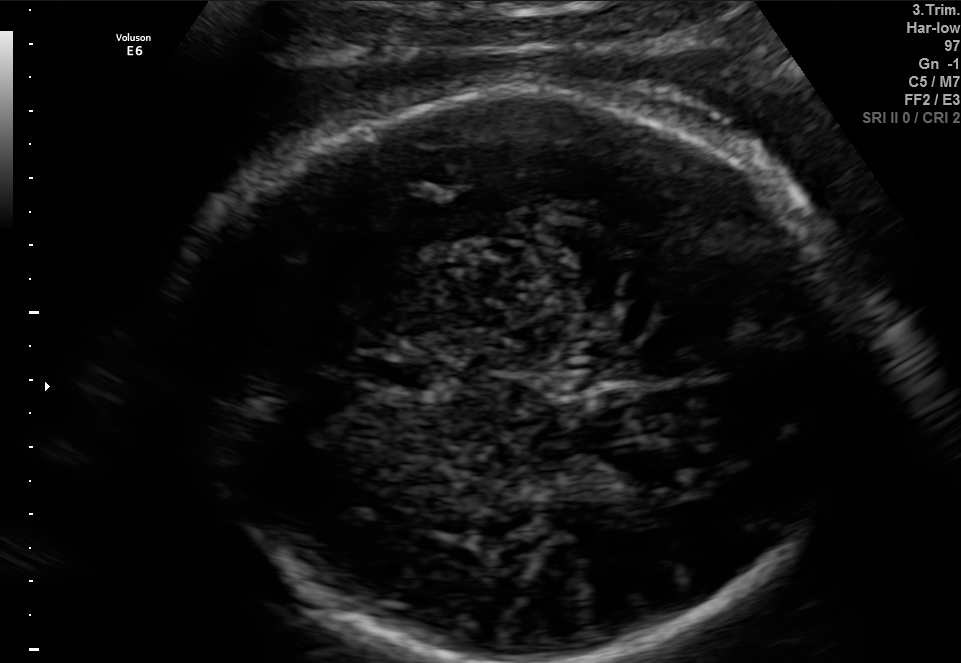
In this fetal brain, trans-thalamic plane, give the bounding box of the fetal head.

[163,95,864,660]